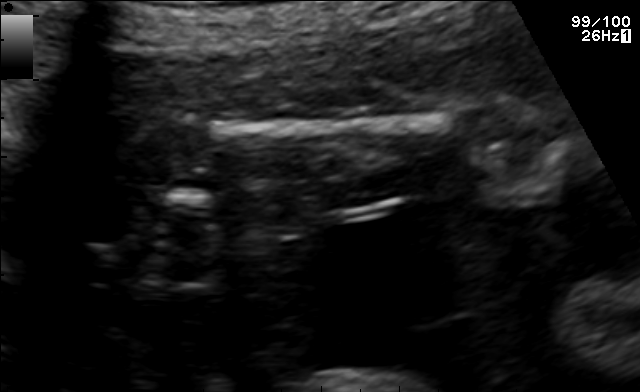
Classify this ultrasound image as one of these — fetal abdomen, fetal brain, fetal femur, fetal thorax, maternal cervix, or other. If it's fetal brain and one of the three standard brain planes (trans-thalamic, trans-cerebellum, trans-ventricular), name which.

Fetal femur